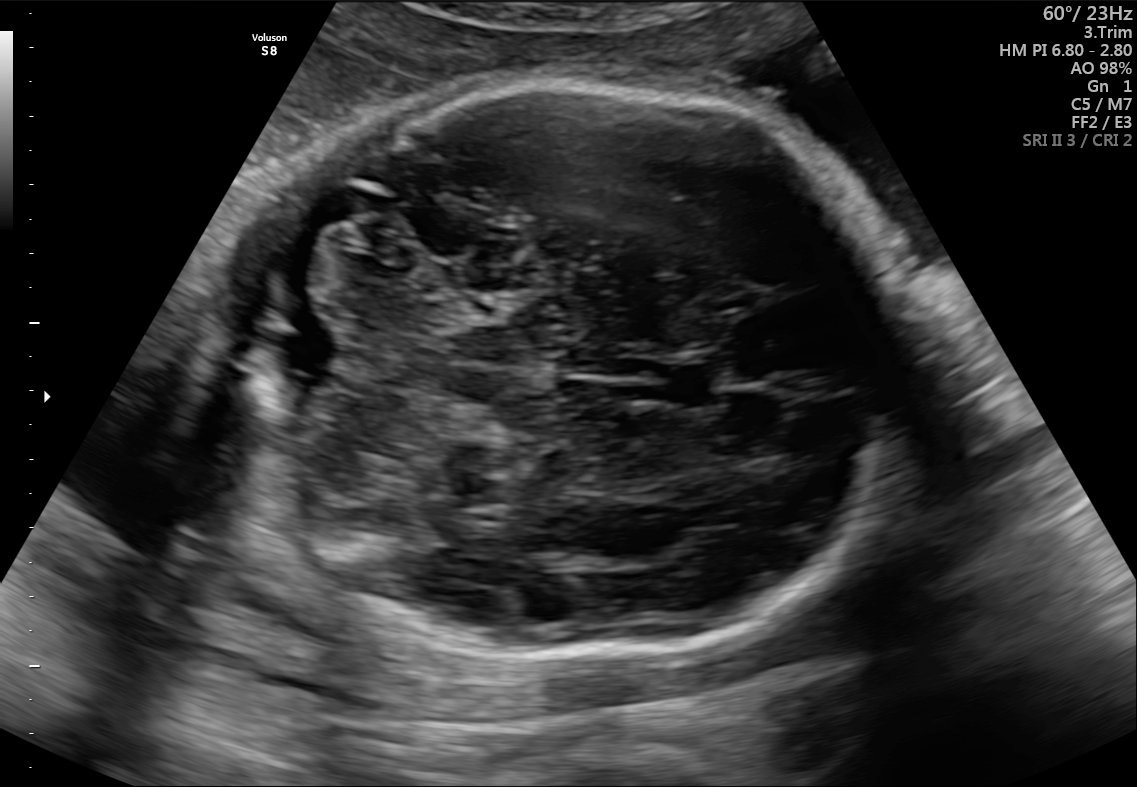
Fetal brain, trans-cerebellum plane. Where is the cavum septum pellucidum?

CSP bounding box: [650,356,725,406]